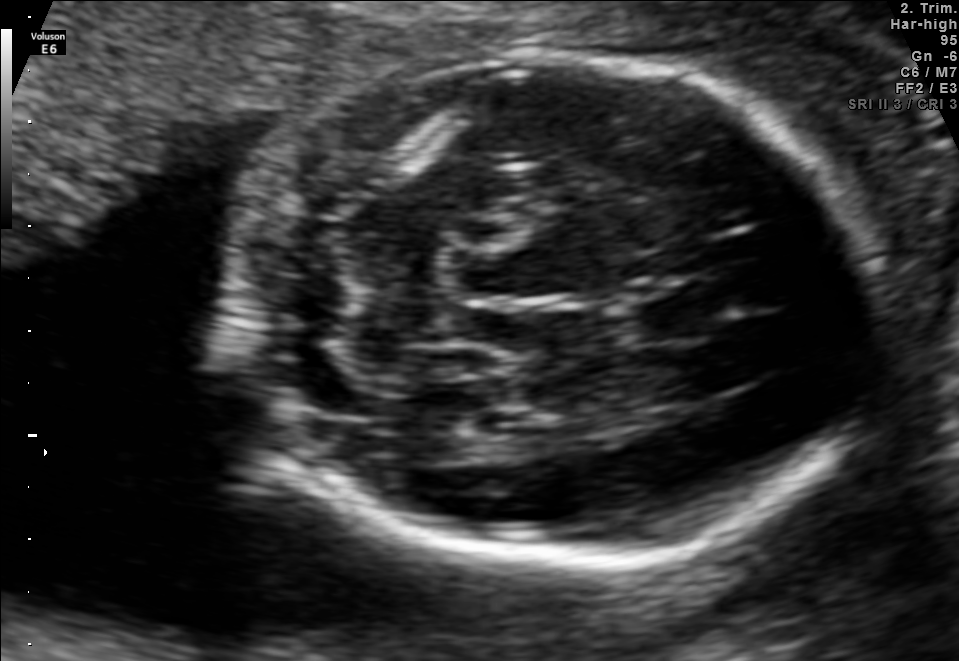
In this fetal brain, trans-cerebellum plane, give the bounding box of the cavum septum pellucidum.

[633,278,725,350]